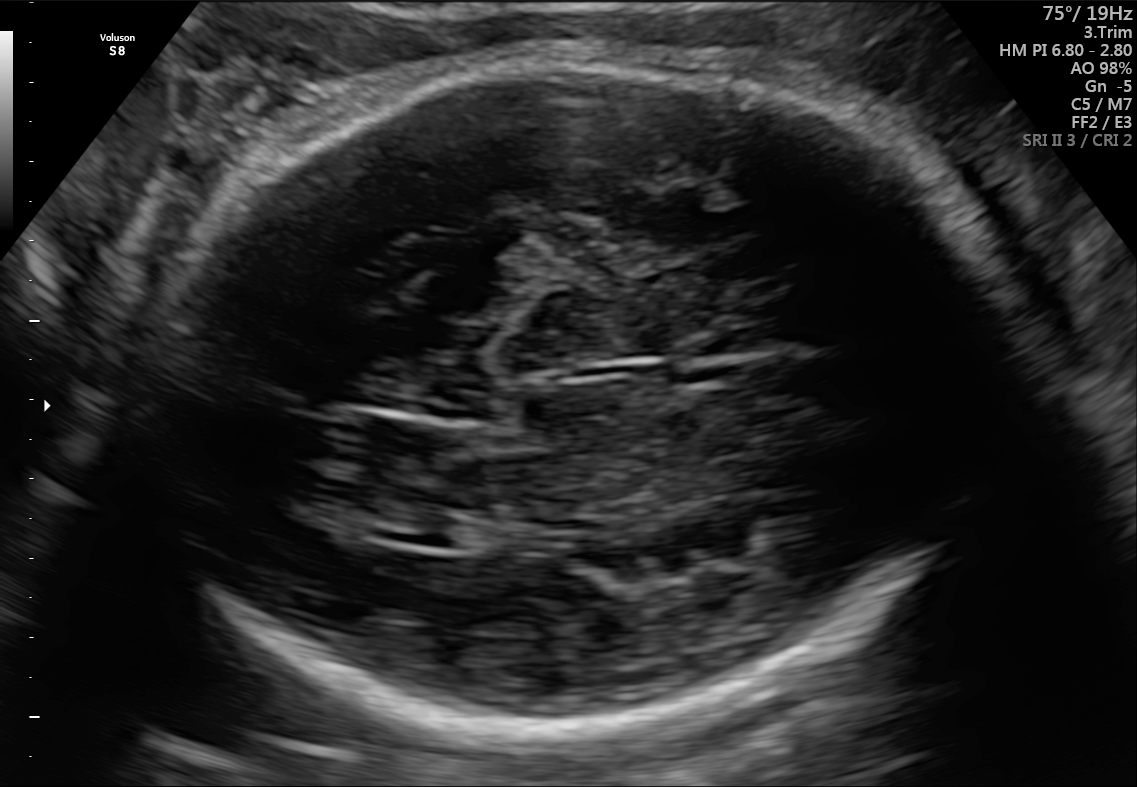
Fetal brain, trans-thalamic plane. Where is the lateral ventricle?

Lateral ventricle bounding box: [379,513,458,553]